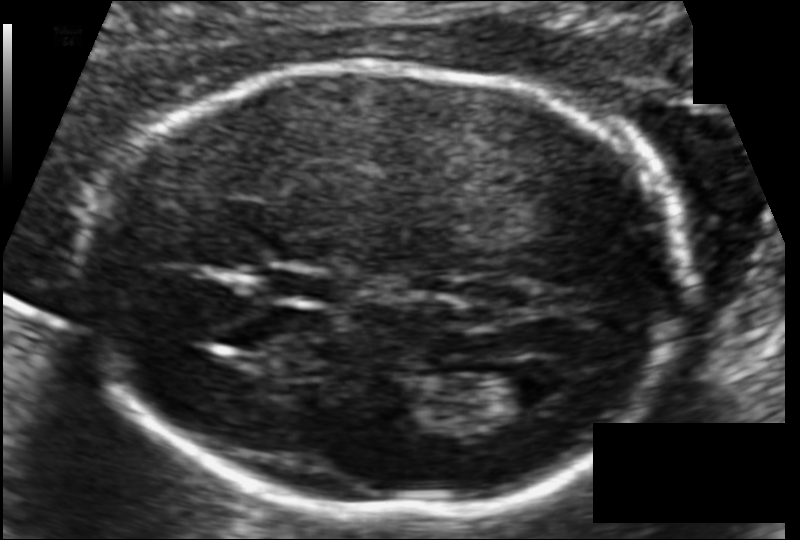
Fetal head ultrasound. Image width: 81.8 mm. Give [x1,y1,x2,y2] bounding boxes for each visible structure among: fetal head, CSP, LV.

Head: [85,66,683,510]
CSP: [259,267,336,303]
Lateral ventricle: [478,350,571,420]